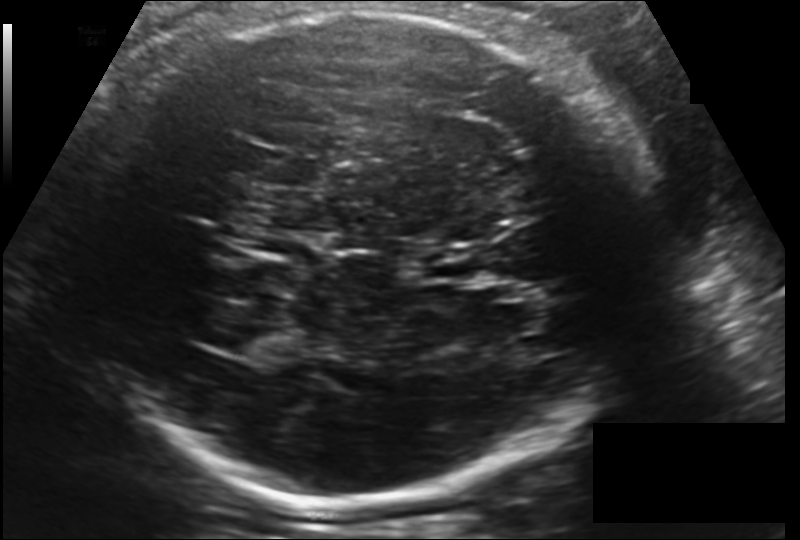
From this fetal ultrasound, estimate the head circumference (image width 145.0 mm).

Head circumference: 308.5 mm.